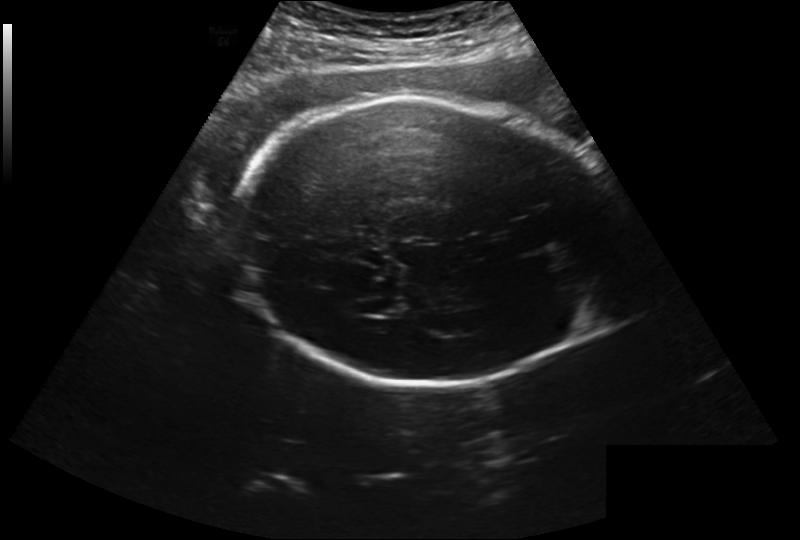
In this fetal head ultrasound, give the bounding box of the fetal head. Image width: 208.3 mm.

[233,97,614,387]